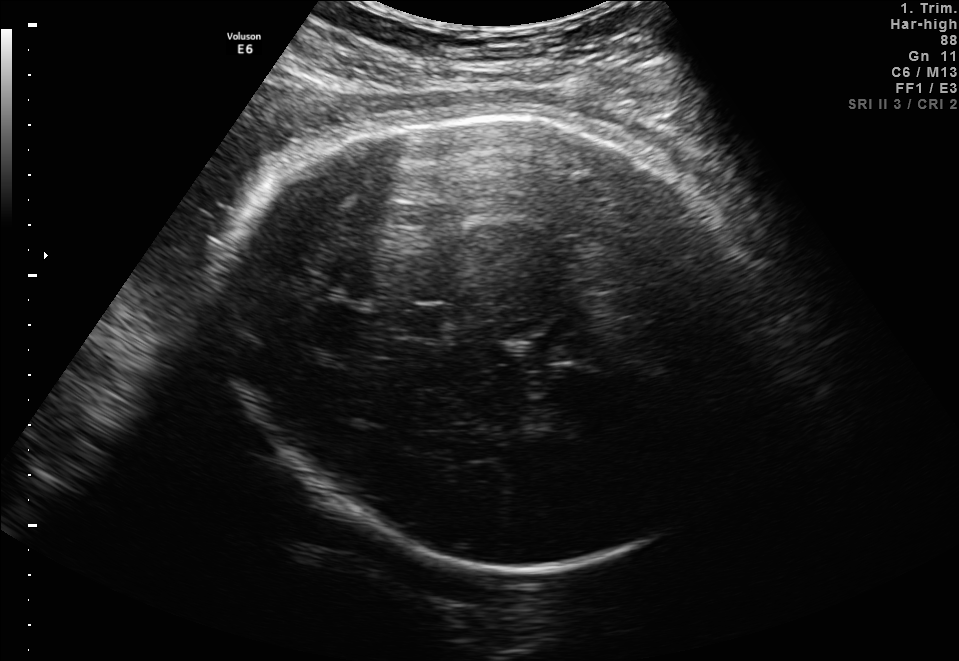
Fetal brain, trans-thalamic plane. Where is the cavum septum pellucidum?

CSP bounding box: [401,305,459,340]